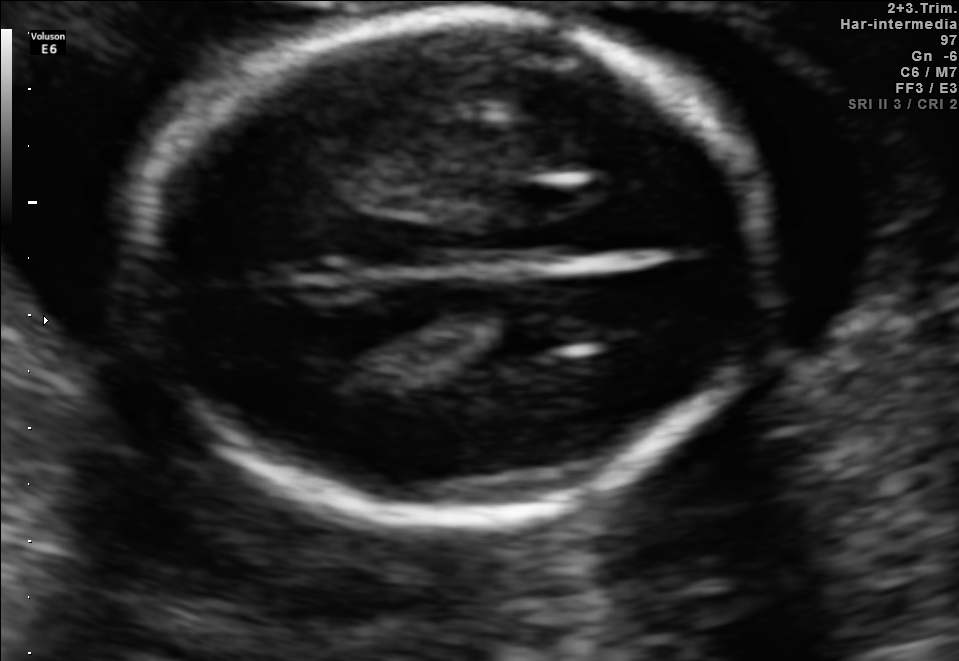
This is a 2D ultrasound frame. Does it show fetal abdomen, fetal brain, fetal femur, fetal thorax, maternal cervix, or other? If it's fetal brain and one of the three standard brain planes (trans-thalamic, trans-cerebellum, trans-ventricular), name which.

Fetal brain (trans-thalamic plane)